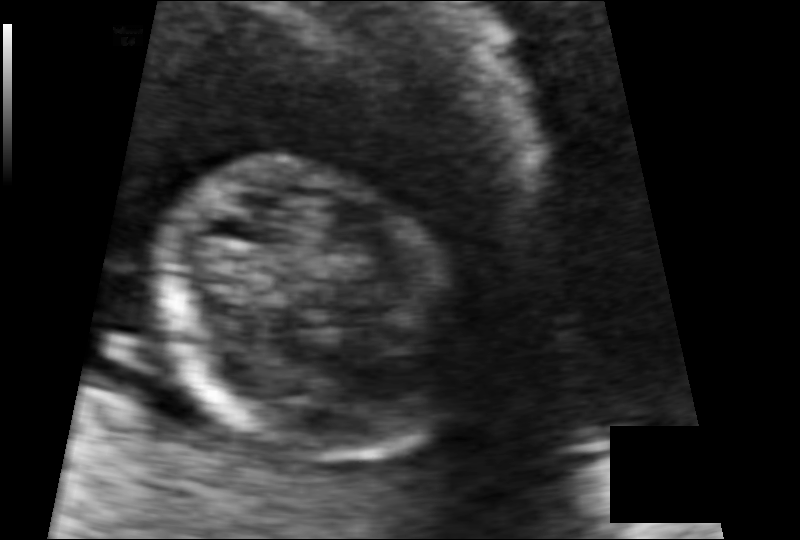
From this fetal ultrasound, estimate the head circumference (image width 68.4 mm).

Head circumference: 79.8 mm.